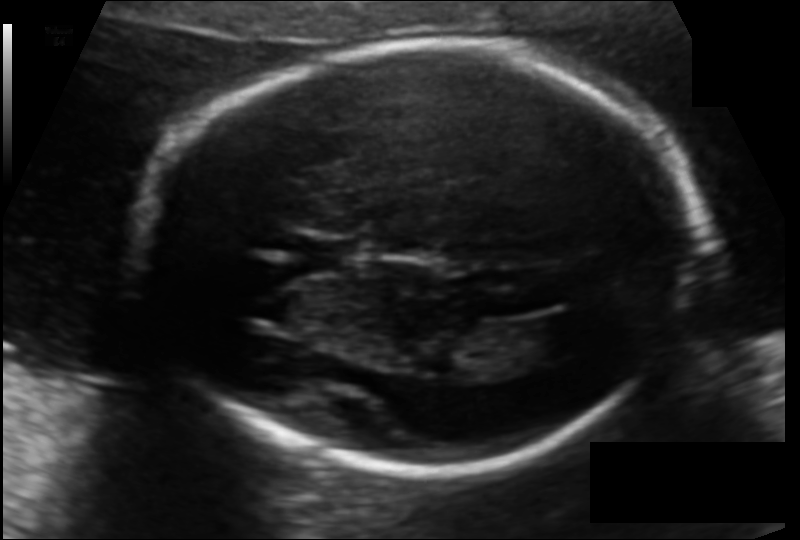
Estimate the fetal head circumference from this 2D ultrasound.

Head circumference: 193.1 mm (image width 97.4 mm).